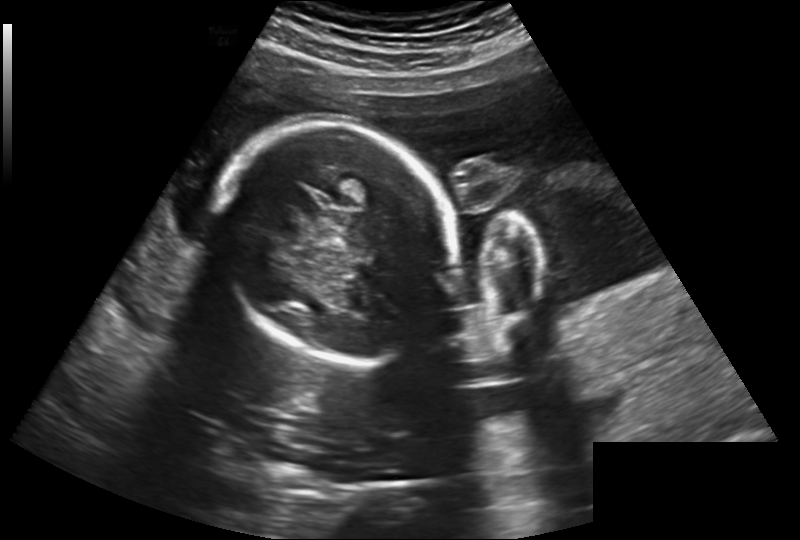
What is the fetal head circumference? Image width is 208.4 mm.

206.9 mm